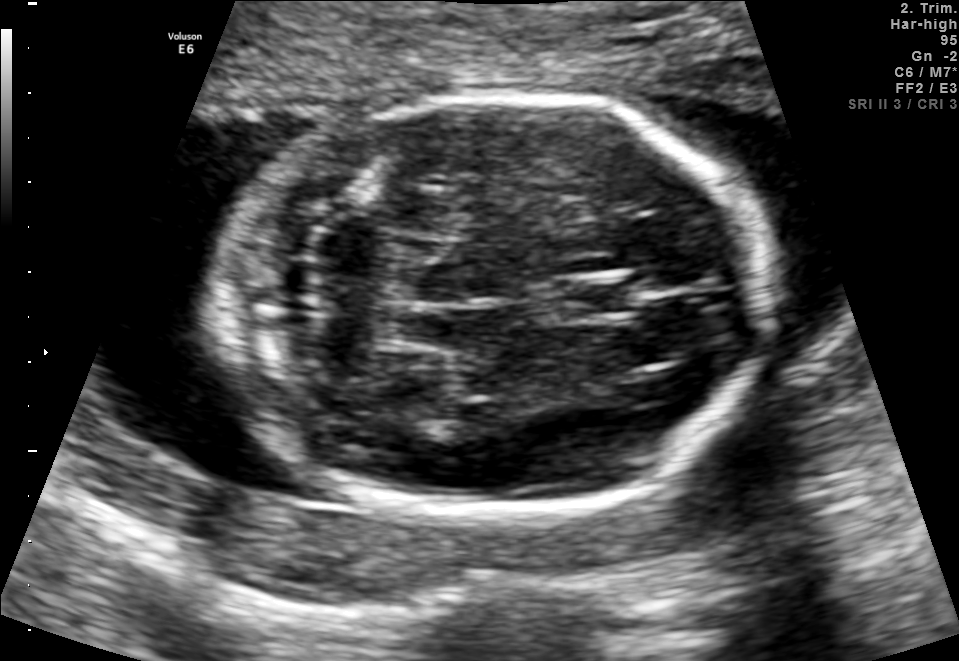
Fetal brain, trans-cerebellum plane. Where is the fetal head?

Head bounding box: [210,95,773,518]